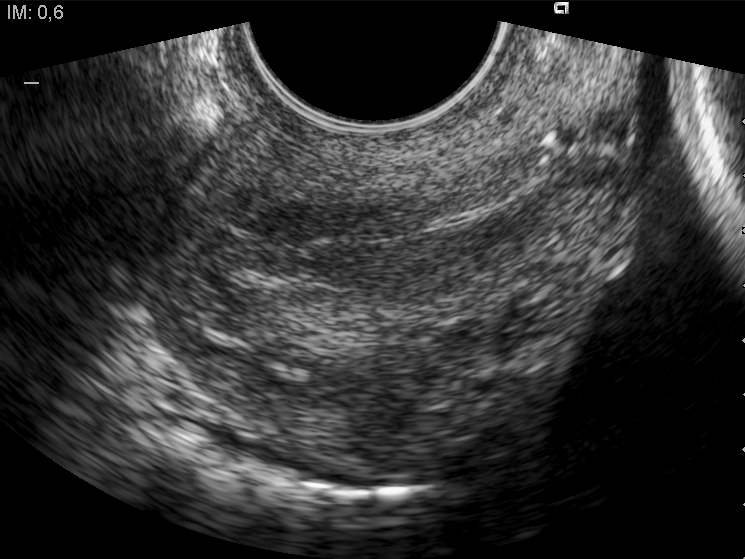
Identify the standard plane in this ultrasound image: fetal abdomen, fetal brain, fetal femur, fetal thorax, maternal cervix, or other. If it's fetal brain and one of the three standard brain planes (trans-thalamic, trans-cerebellum, trans-ventricular), name which.

Maternal cervix